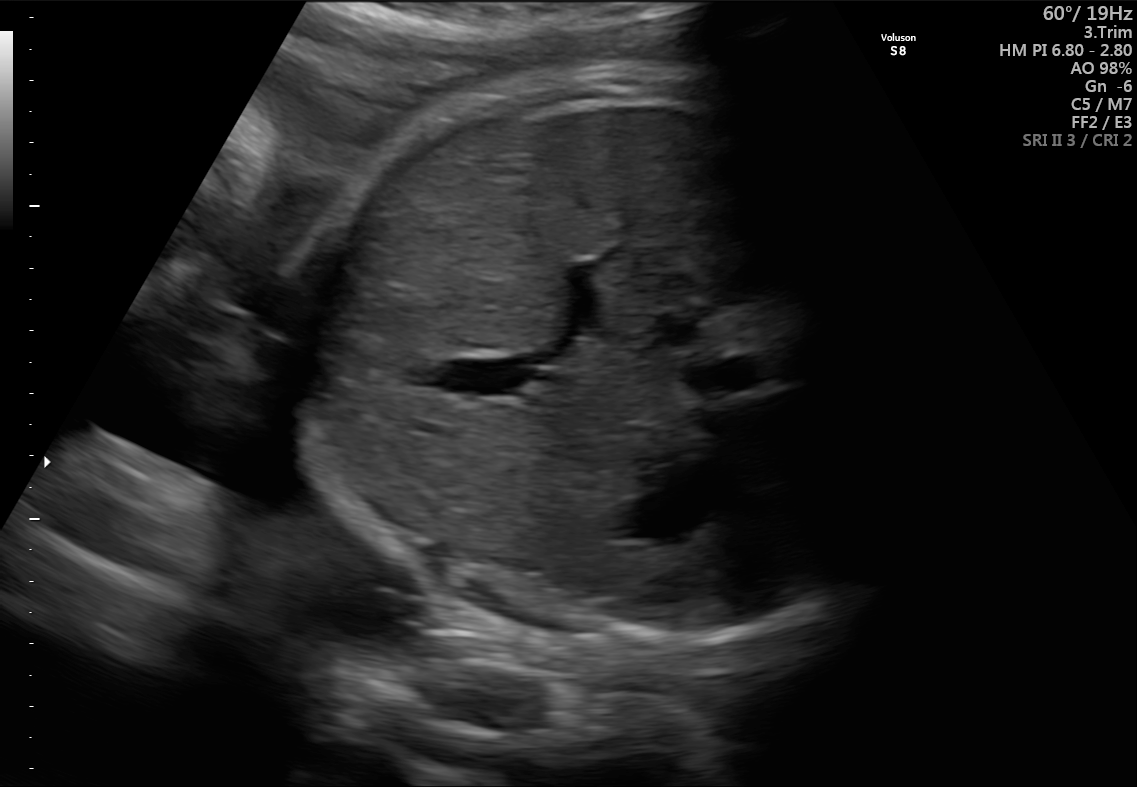
Identify the standard plane in this ultrasound image: fetal abdomen, fetal brain, fetal femur, fetal thorax, maternal cervix, or other. If it's fetal brain and one of the three standard brain planes (trans-thalamic, trans-cerebellum, trans-ventricular), name which.

Fetal abdomen